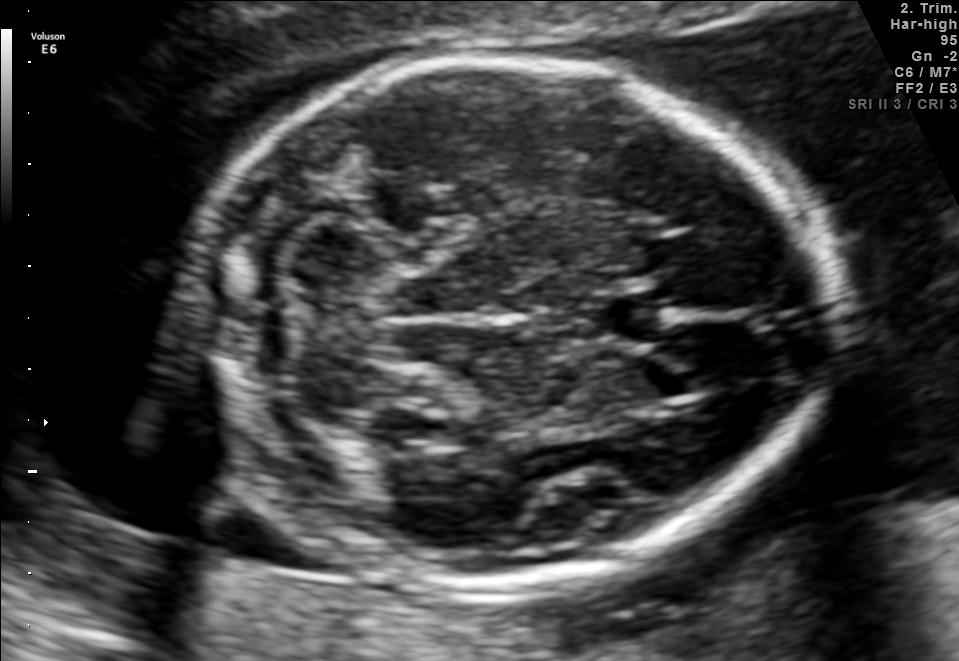
Fetal brain, trans-cerebellum plane. Give [x1,y1,x2,y2] bounding boxes for each visible structure among: fetal head, CSP, LV.

Head: [180,60,829,589]
CSP: [586,281,674,353]